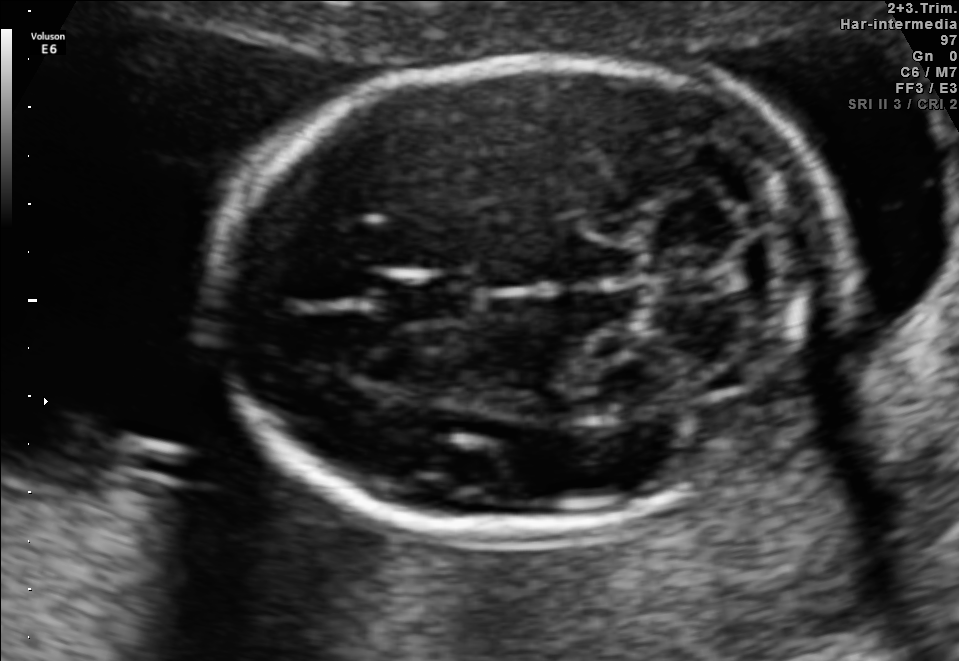
In this fetal brain, trans-cerebellum plane, give the bounding box of the cavum septum pellucidum.

[377,269,483,327]